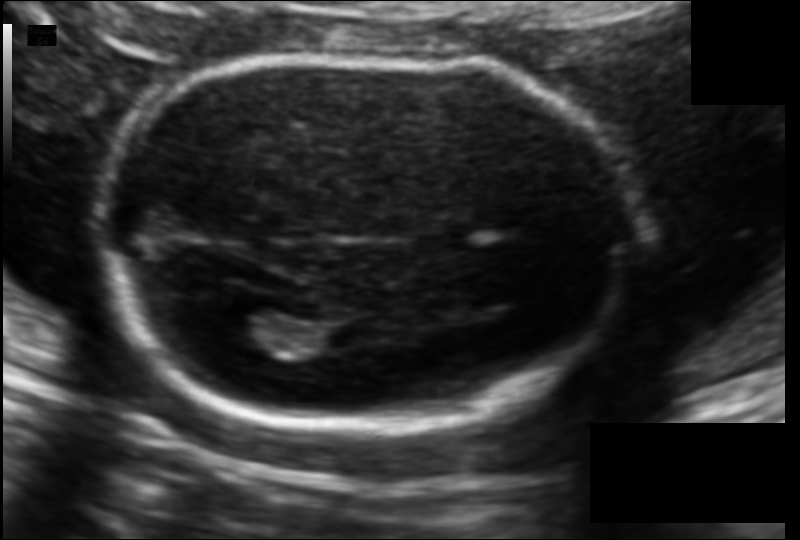
Fetal head ultrasound. Image width: 90.5 mm. Locate the fetal head.

Head: [95,57,642,429]